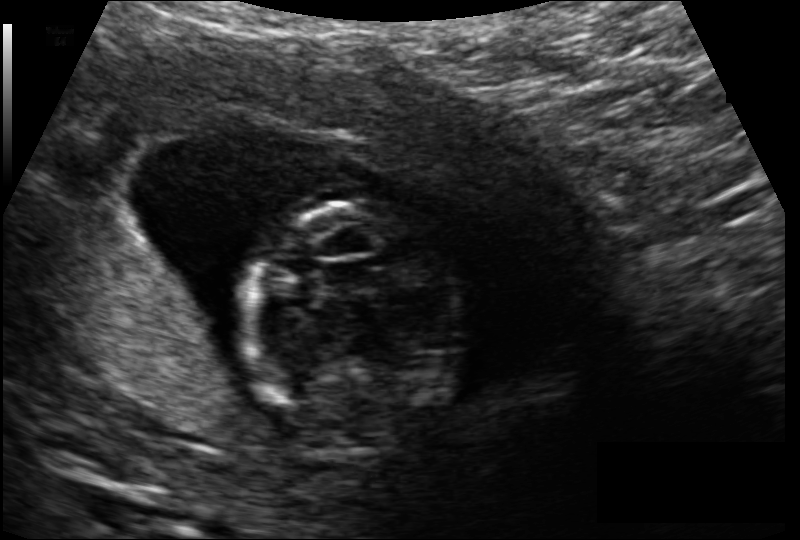
Estimate the fetal head circumference from this 2D ultrasound.

Head circumference: 95.7 mm (image width 94.0 mm).